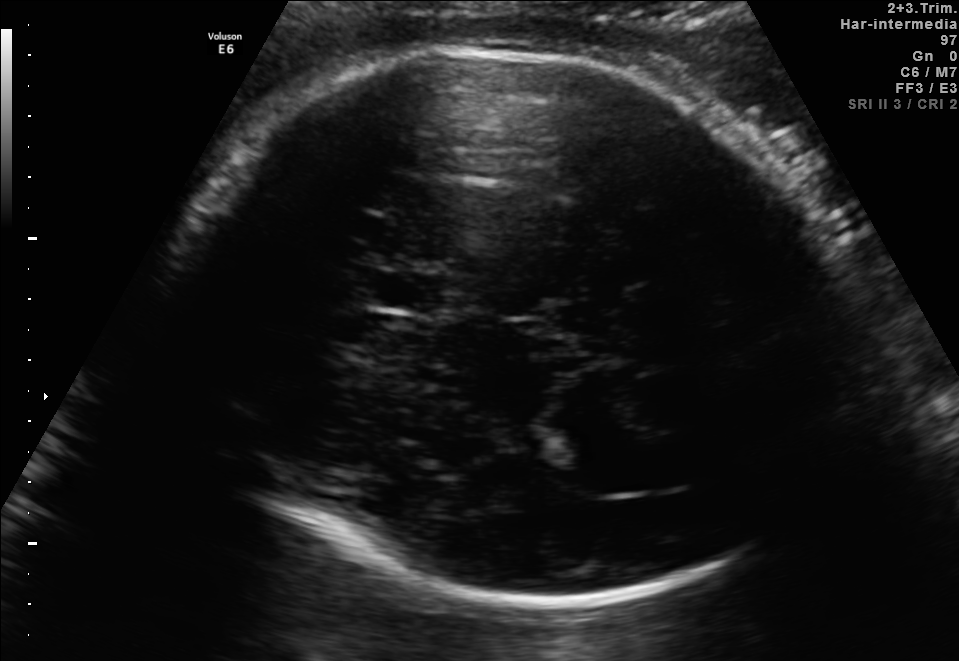
Fetal brain, trans-thalamic plane. Where is the fetal head?

Head bounding box: [186,46,841,605]